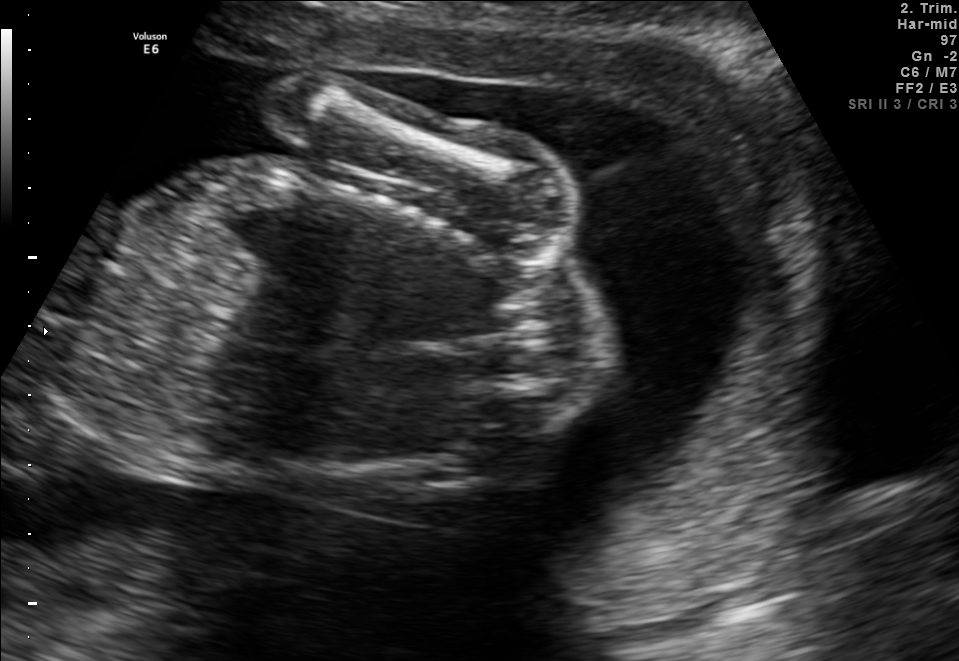
Classify this ultrasound image as one of these — fetal abdomen, fetal brain, fetal femur, fetal thorax, maternal cervix, or other. If it's fetal brain and one of the three standard brain planes (trans-thalamic, trans-cerebellum, trans-ventricular), name which.

Other